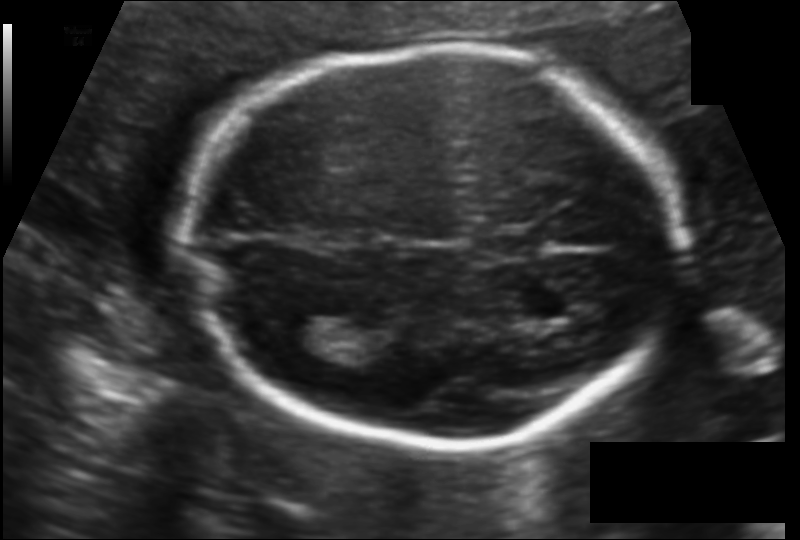
Fetal head ultrasound. Image width: 99.4 mm. Locate the fetal head and, if visible, the cavum septum pellucidum (CSP) and lateral ventricle (LV). Give bounding boxes as [x1,y1,x2,y2].

Head: [188,47,681,444]
CSP: [478,226,544,262]
Lateral ventricle: [266,312,325,355]